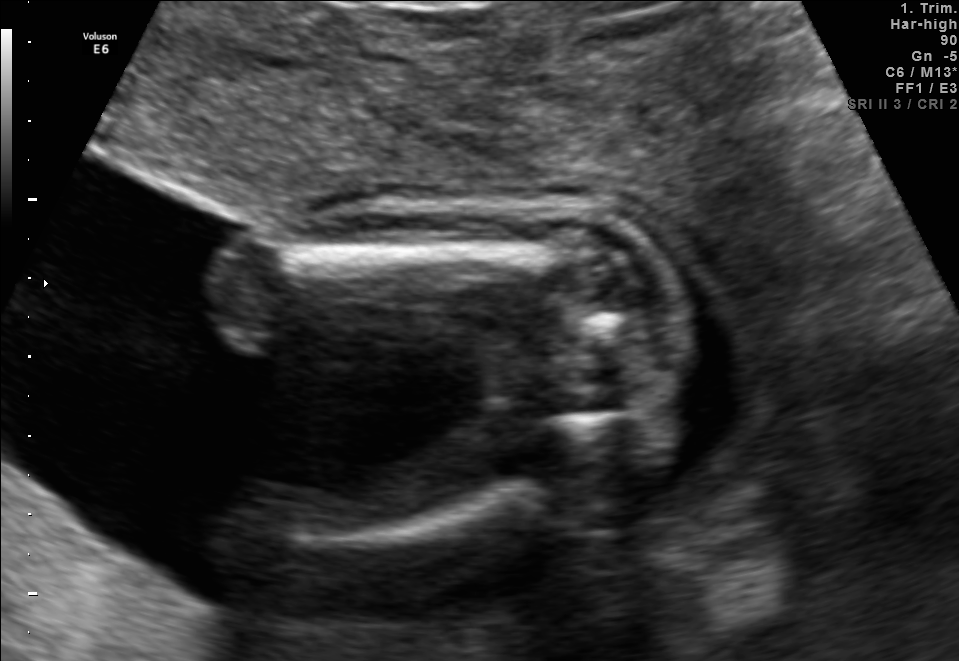
Identify the standard plane in this ultrasound image: fetal abdomen, fetal brain, fetal femur, fetal thorax, maternal cervix, or other. If it's fetal brain and one of the three standard brain planes (trans-thalamic, trans-cerebellum, trans-ventricular), name which.

Fetal femur